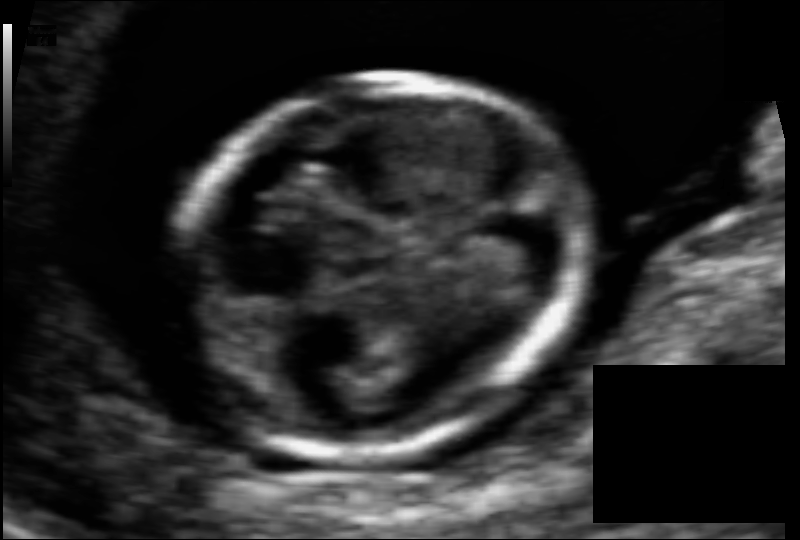
Fetal head ultrasound. Image width: 43.2 mm. Locate the fetal head and, if visible, the cavum septum pellucidum (CSP) and lateral ventricle (LV). Give bounding boxes as [x1,y1,x2,y2].

Head: [173,74,583,458]